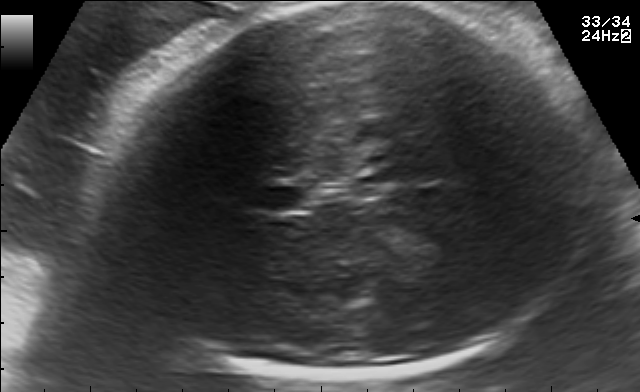
Fetal brain, trans-thalamic plane. Where is the cavum septum pellucidum?

CSP bounding box: [256,187,303,211]